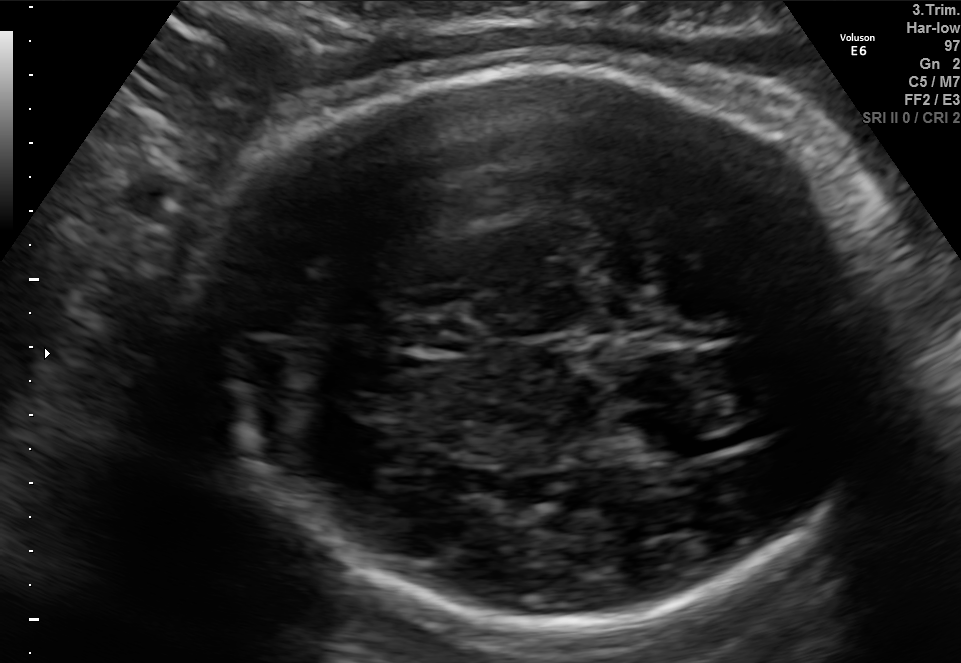
In this fetal brain, trans-thalamic plane, give the bounding box of the cavum septum pellucidum.

[402,321,476,352]